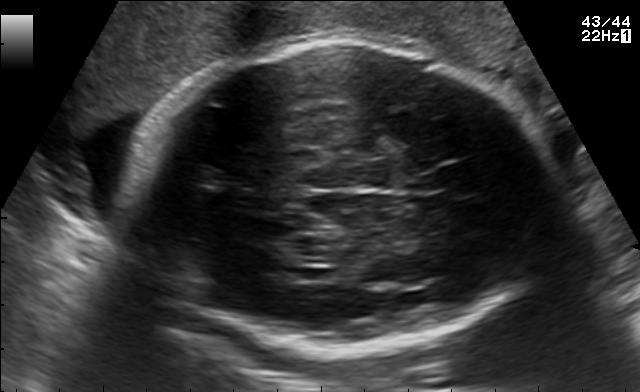
Fetal brain, trans-thalamic plane. Give [x1,y1,x2,y2] bounding boxes for each visible structure among: fetal head, CSP, LV.

Head: [131,43,552,357]